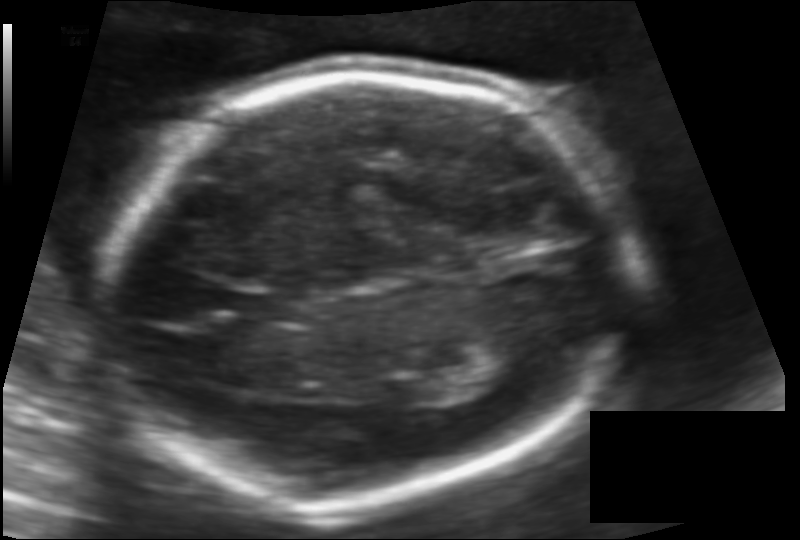
What is the fetal head circumference? Image width is 93.5 mm.

181.8 mm